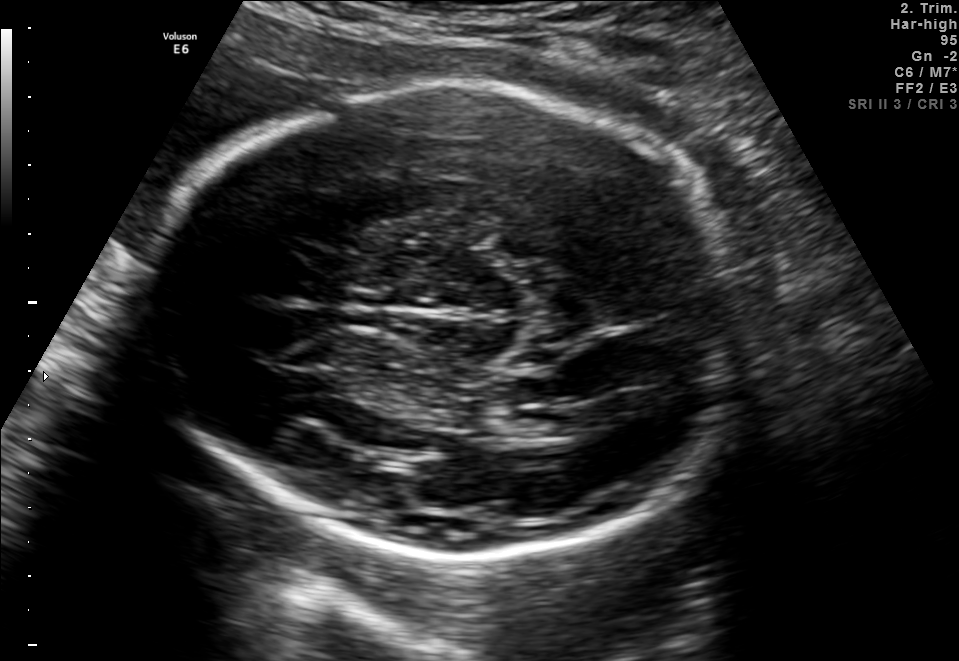
Fetal brain, trans-thalamic plane. Locate the lateral ventricle.

Lateral ventricle: [509,404,587,442]